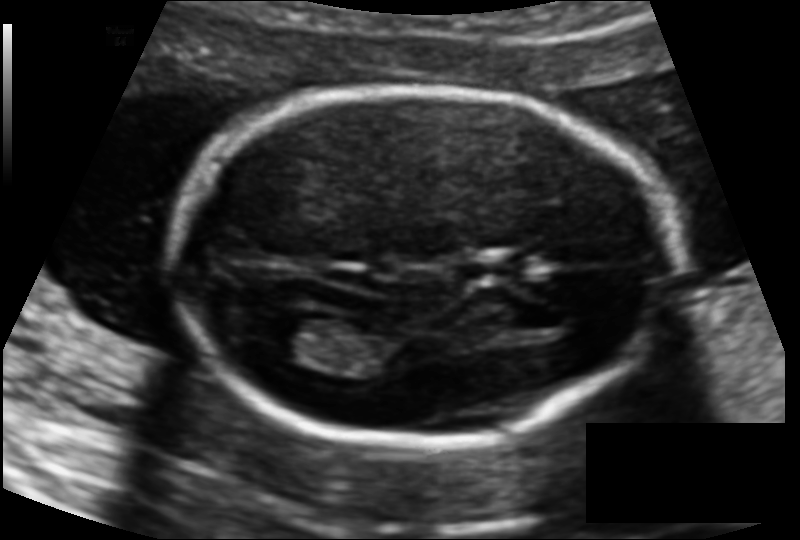
In this fetal head ultrasound, give the bounding box of the lateral ventricle. Image width: 91.5 mm.

[257,312,334,366]